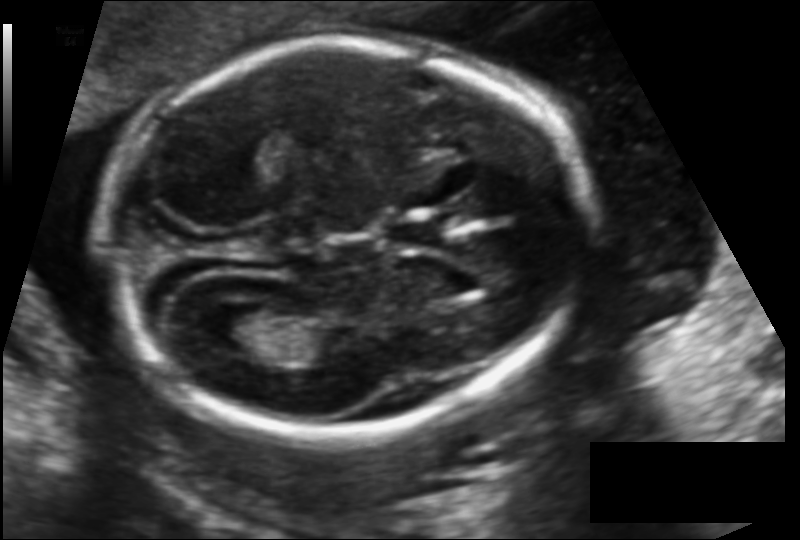
In this fetal head ultrasound, give bounding boxes for the head outline, cavum septum pellucidum (CSP), and lateral ventricle (LV), where visible. Image width: 98.7 mm.

Head: [100,42,593,428]
CSP: [386,211,451,252]
Lateral ventricle: [200,308,271,352]